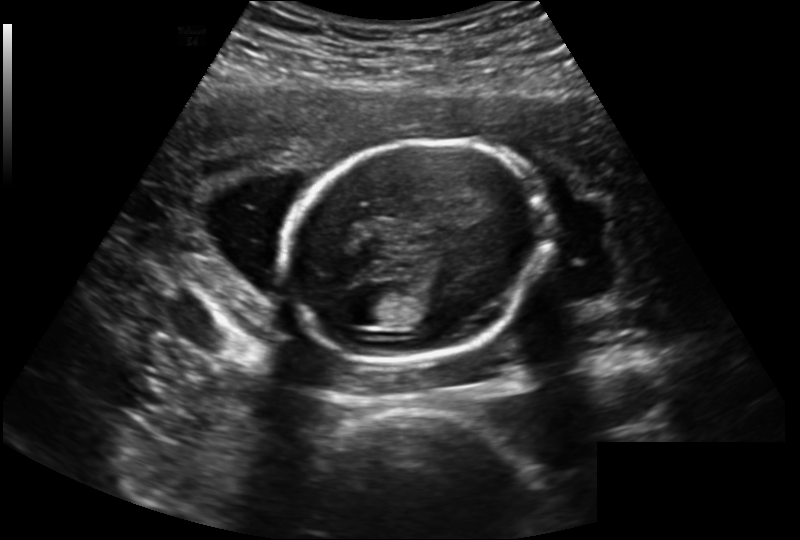
Measure the fetal head circumference shown in this ultrasound image. Image width: 161.7 mm.

Head circumference: 160.0 mm.